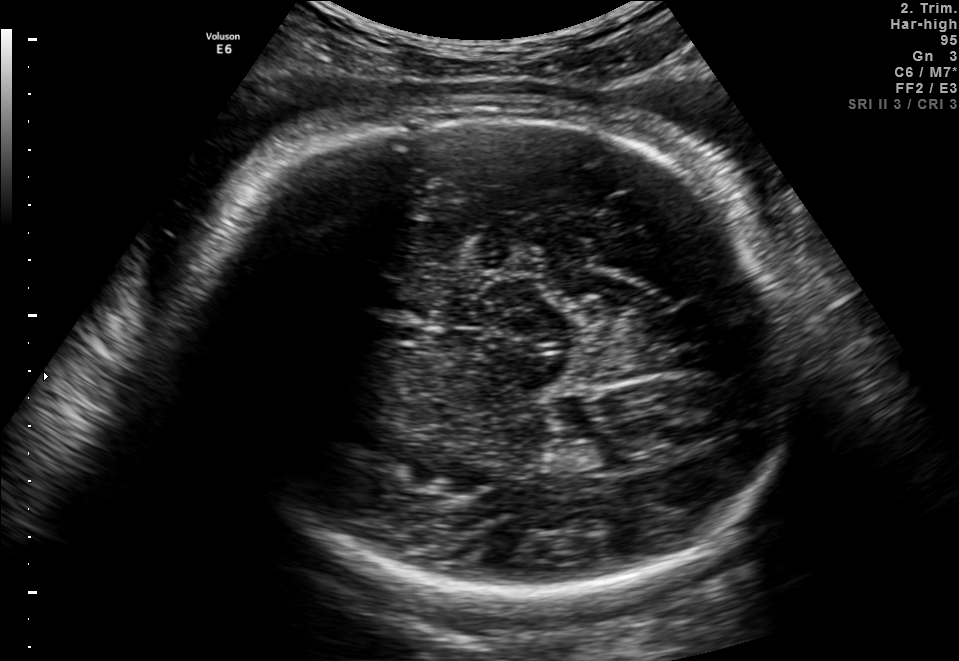
This is a 2D ultrasound frame. Does it show fetal abdomen, fetal brain, fetal femur, fetal thorax, maternal cervix, or other? If it's fetal brain and one of the three standard brain planes (trans-thalamic, trans-cerebellum, trans-ventricular), name which.

Fetal brain (trans-thalamic plane)